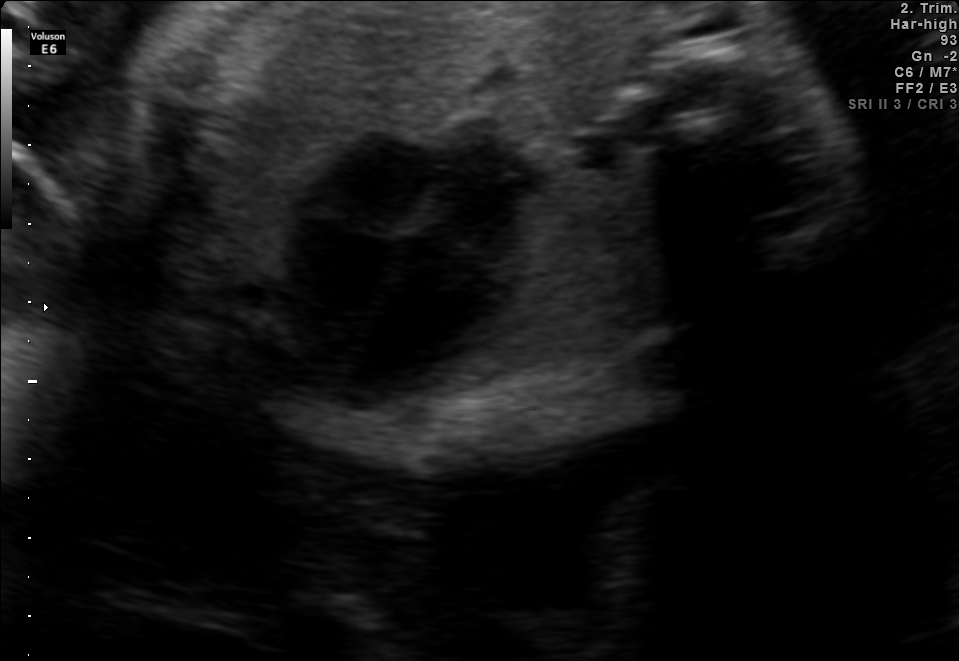
Identify the standard plane in this ultrasound image: fetal abdomen, fetal brain, fetal femur, fetal thorax, maternal cervix, or other. If it's fetal brain and one of the three standard brain planes (trans-thalamic, trans-cerebellum, trans-ventricular), name which.

Fetal thorax